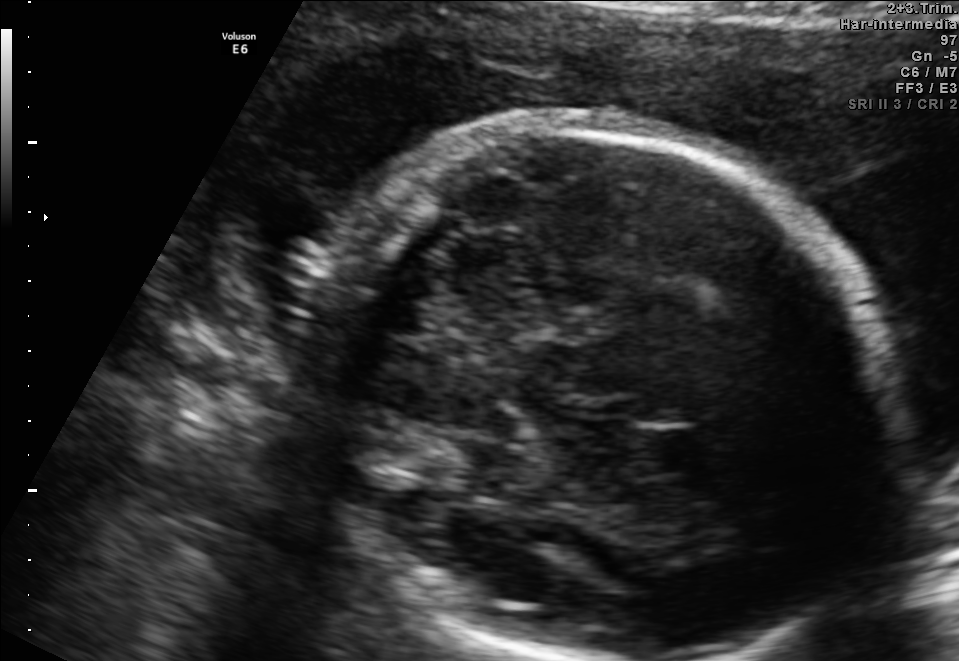
Fetal brain, trans-thalamic plane. Give [x1,y1,x2,y2] bounding boxes for each visible structure among: fetal head, CSP, LV.

Head: [304,120,891,657]
CSP: [641,427,712,473]